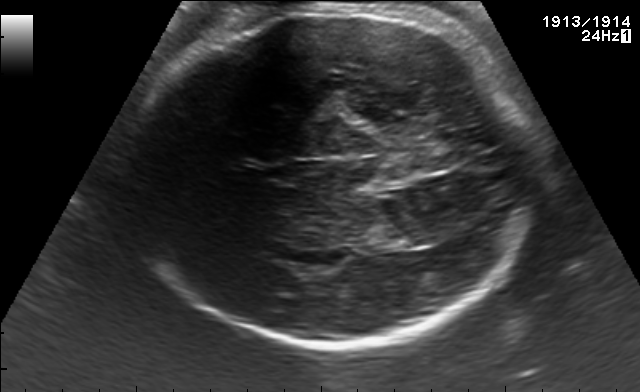
Fetal brain, trans-thalamic plane. Locate the fetal head.

Head: [120,13,527,349]